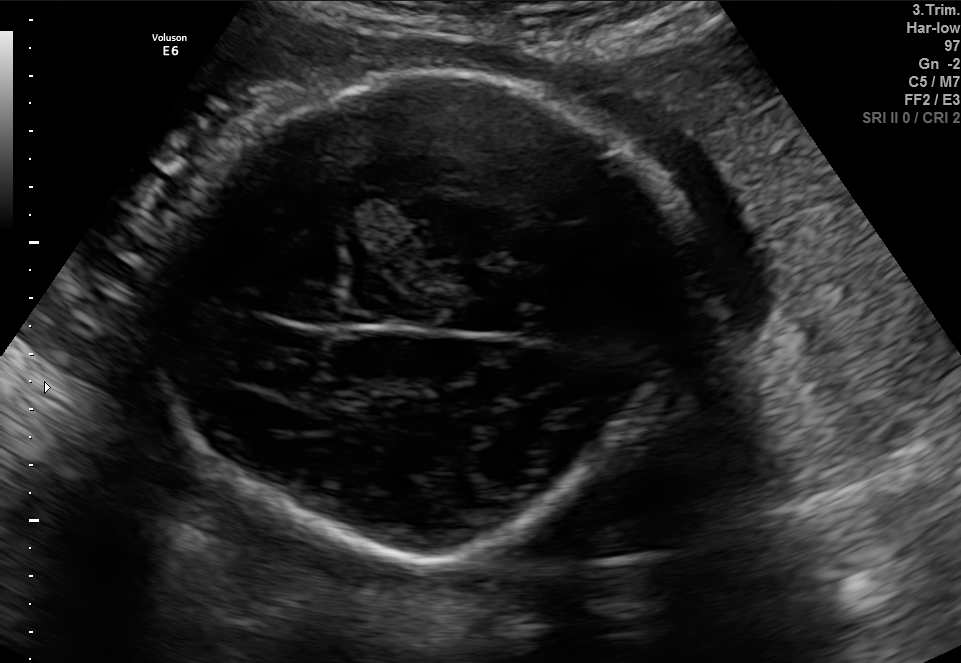
Which standard ultrasound plane is shown: fetal abdomen, fetal brain, fetal femur, fetal thorax, maternal cervix, or other? If it's fetal brain and one of the three standard brain planes (trans-thalamic, trans-cerebellum, trans-ventricular), name which.

Fetal brain (trans-thalamic plane)